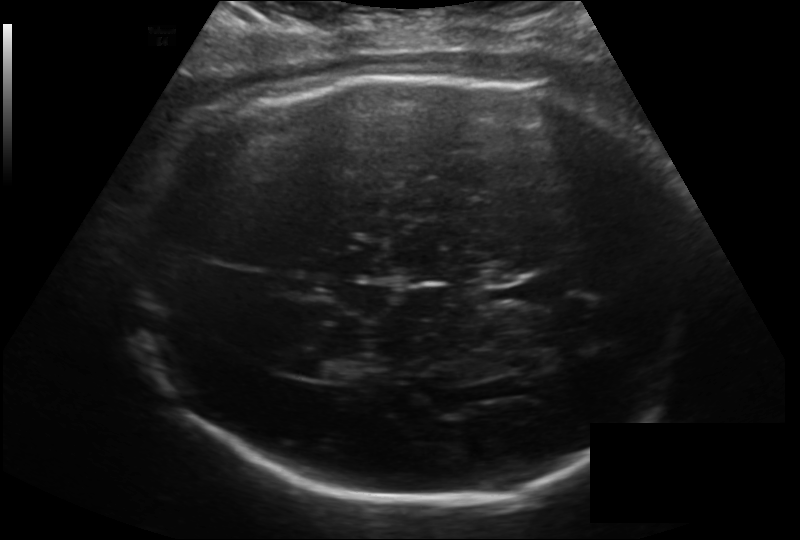
Fetal head ultrasound. Image width: 154.4 mm. Where is the lateral ventricle?

Lateral ventricle bounding box: [304,349,365,384]